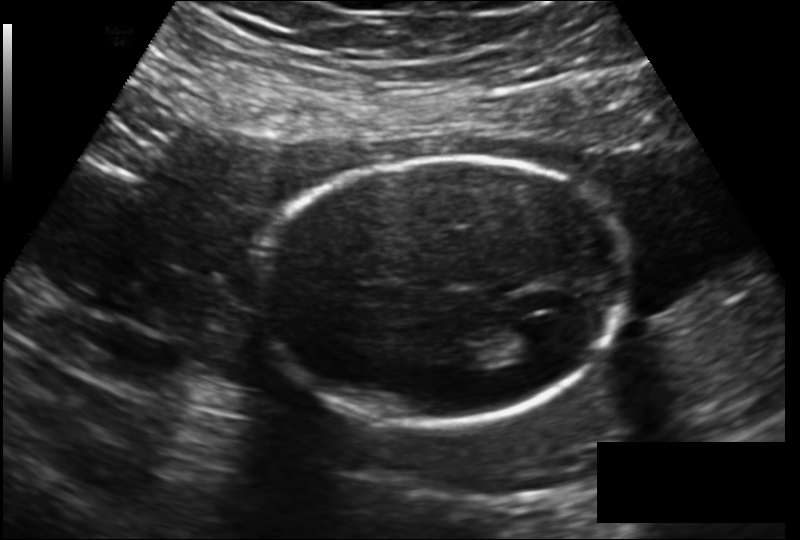
From this fetal ultrasound, estimate the head circumference (image width 137.8 mm).

Head circumference: 178.6 mm.